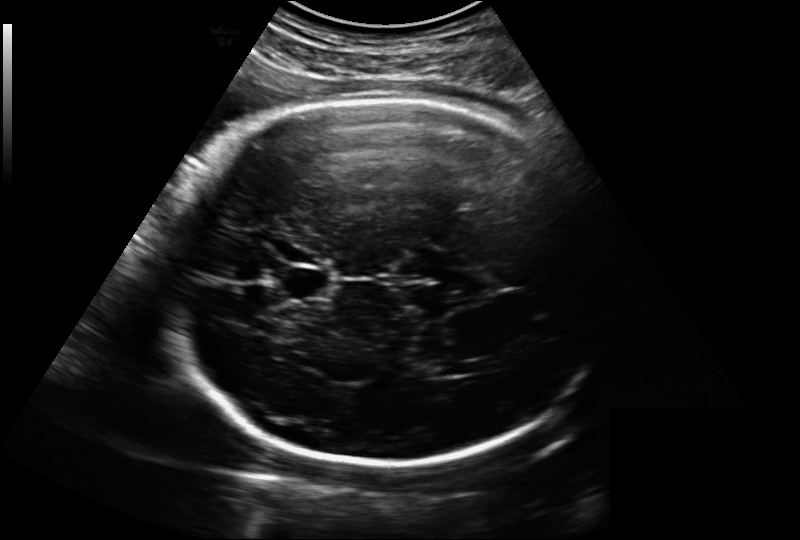
In this fetal head ultrasound, give the bounding box of the lateral ventricle. Image width: 176.5 mm.

[433,360,464,377]